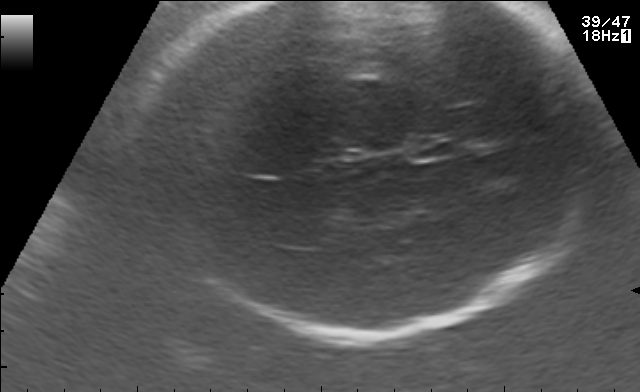
Fetal brain, trans-thalamic plane. Locate the fetal head.

Head: [121,2,602,330]